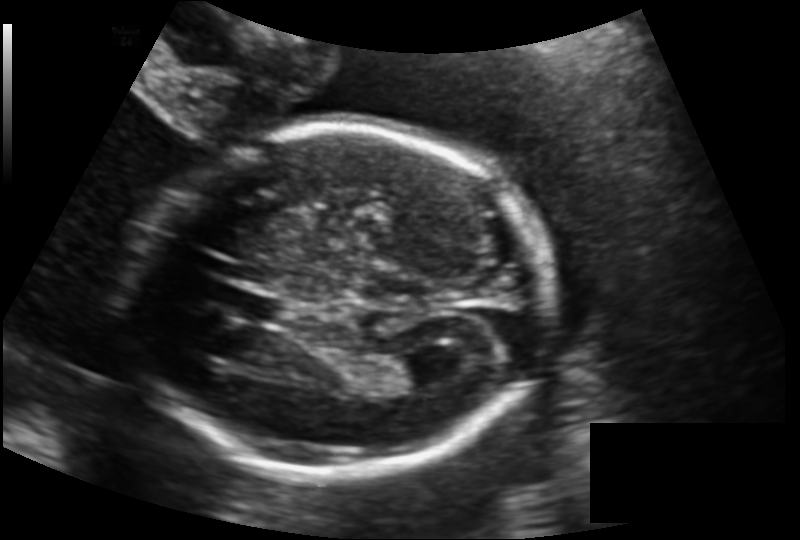
Estimate the fetal head circumference from this 2D ultrasound.

Head circumference: 182.8 mm (image width 117.2 mm).